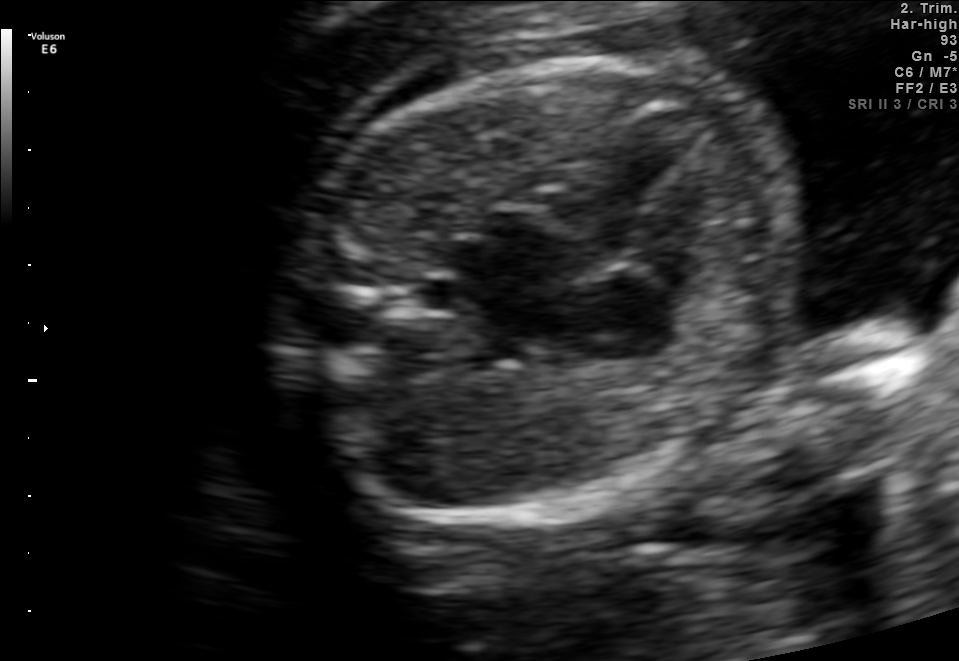
Which standard ultrasound plane is shown: fetal abdomen, fetal brain, fetal femur, fetal thorax, maternal cervix, or other? If it's fetal brain and one of the three standard brain planes (trans-thalamic, trans-cerebellum, trans-ventricular), name which.

Fetal thorax